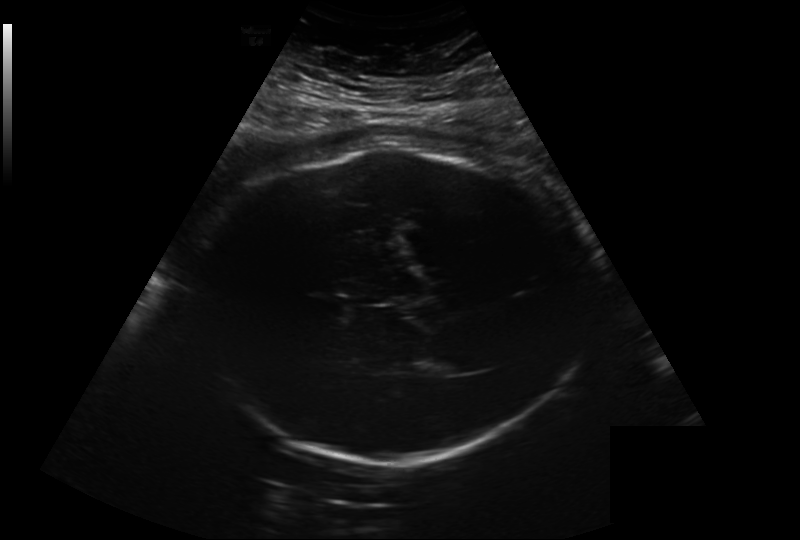
Measure the fetal head circumference shown in this ultrasound image. Image width: 225.2 mm.

Head circumference: 327.5 mm.